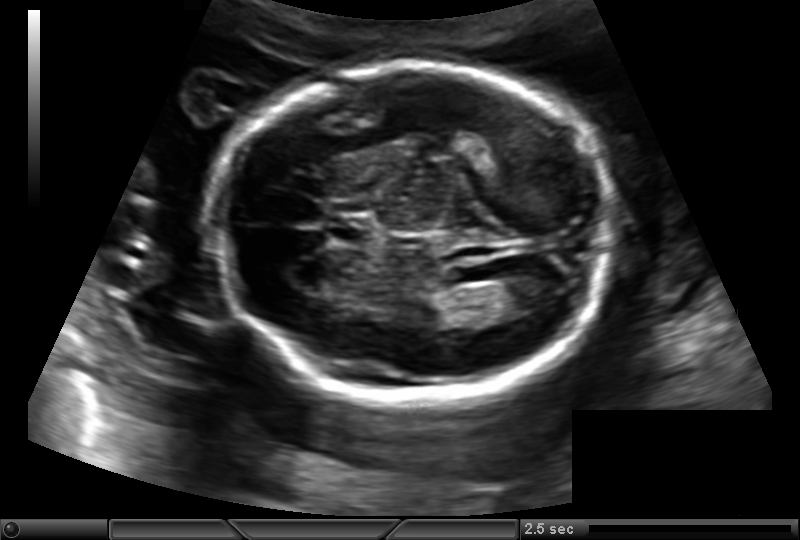
In this fetal head ultrasound, give the bounding box of the fetal head. Image width: 116.2 mm.

[213,65,619,396]